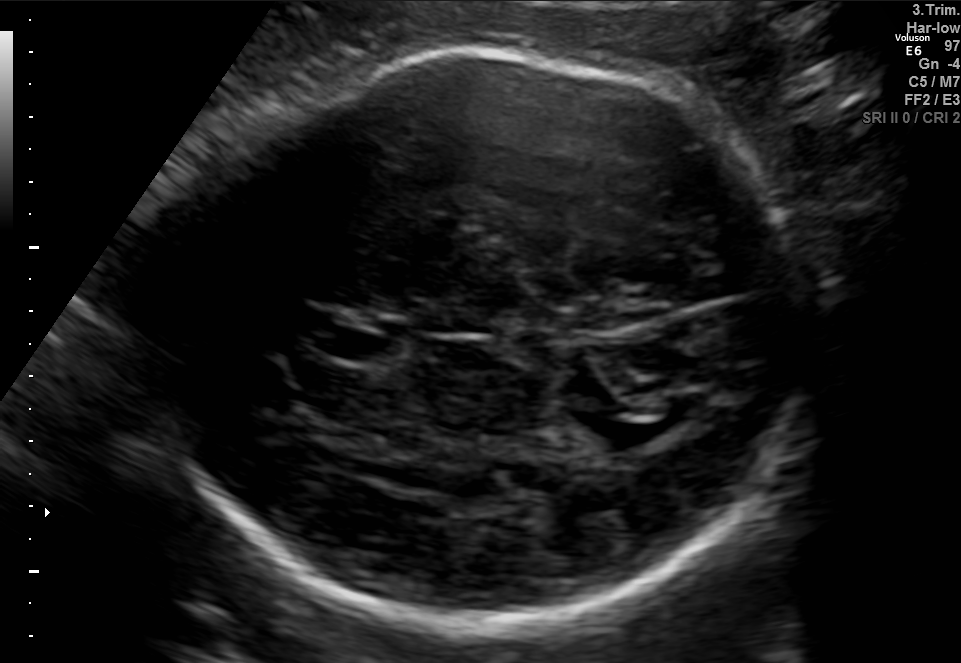
In this fetal brain, trans-thalamic plane, give the bounding box of the lateral ventricle.

[575,383,681,465]